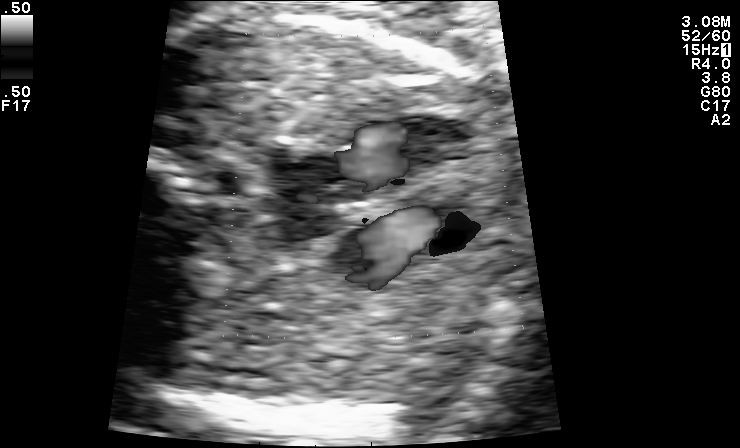
Identify the standard plane in this ultrasound image: fetal abdomen, fetal brain, fetal femur, fetal thorax, maternal cervix, or other. If it's fetal brain and one of the three standard brain planes (trans-thalamic, trans-cerebellum, trans-ventricular), name which.

Other